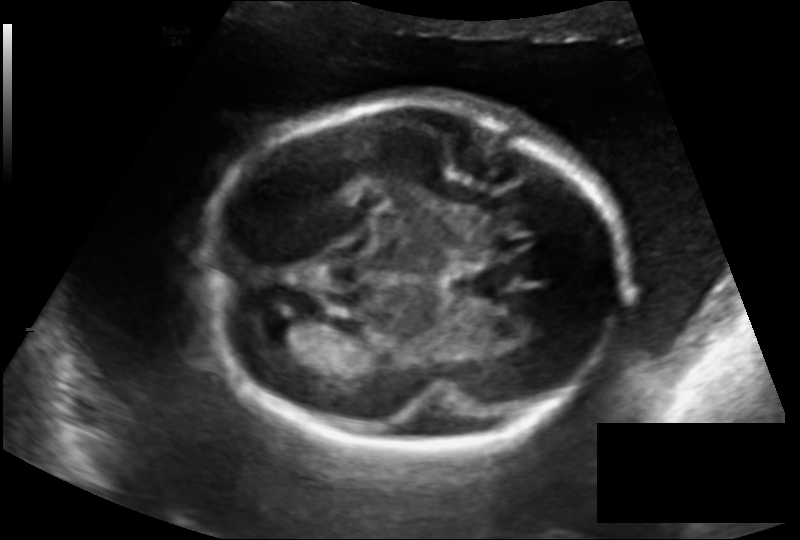
Fetal head ultrasound. Image width: 129.7 mm. Give [x1,y1,x2,y2] bounding boxes for each visible structure among: fetal head, CSP, LV.

Head: [207,97,620,454]
Lateral ventricle: [246,302,302,351]